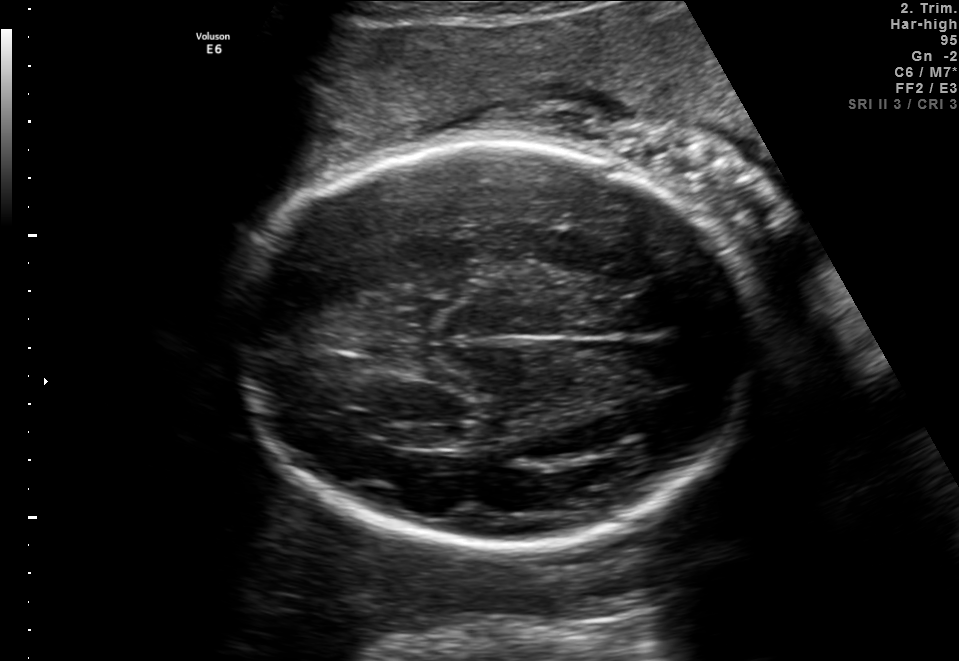
Fetal brain, trans-thalamic plane. Locate the fetal head.

Head: [225,144,764,547]